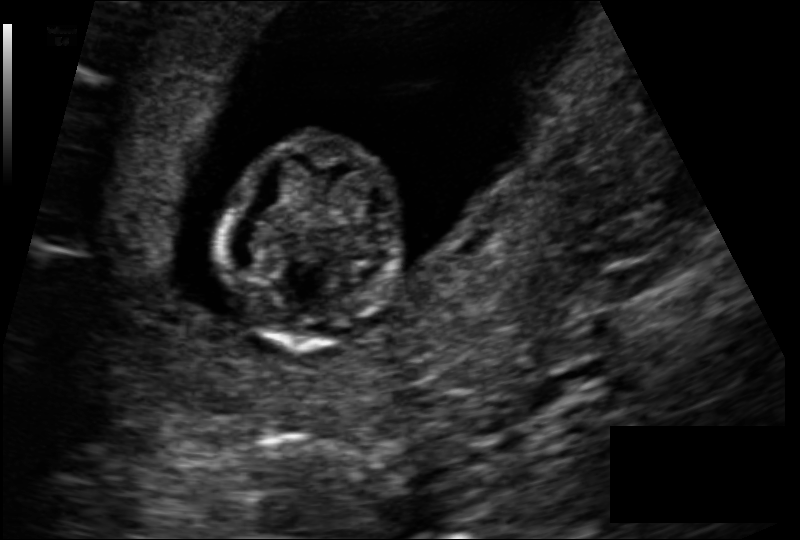
Measure the fetal head circumference shown in this ultrasound image. Image width: 90.6 mm.

Head circumference: 75.2 mm.